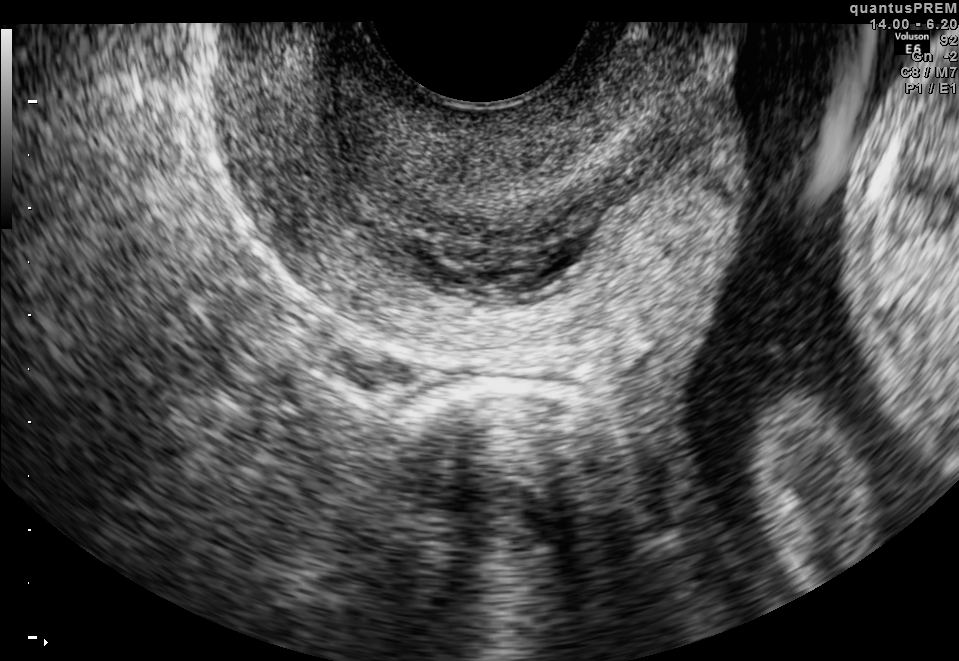
Identify the standard plane in this ultrasound image: fetal abdomen, fetal brain, fetal femur, fetal thorax, maternal cervix, or other. If it's fetal brain and one of the three standard brain planes (trans-thalamic, trans-cerebellum, trans-ventricular), name which.

Maternal cervix